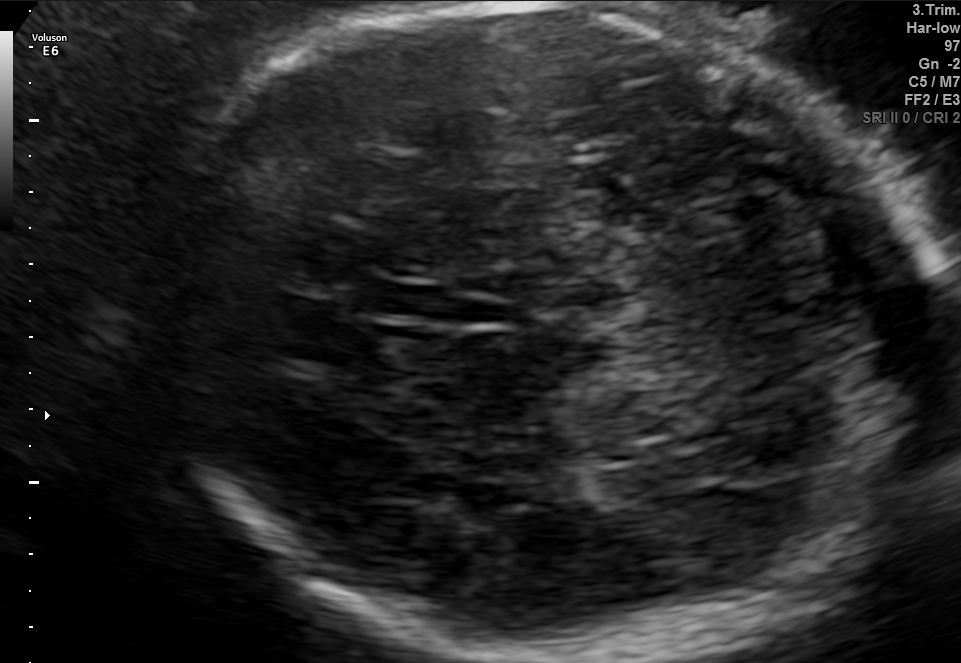
In this fetal brain, trans-thalamic plane, give bounding boxes for the head outline, cavum septum pellucidum (CSP), and lateral ventricle (LV), where visible.

Head: [147,5,940,656]
CSP: [357,279,450,320]